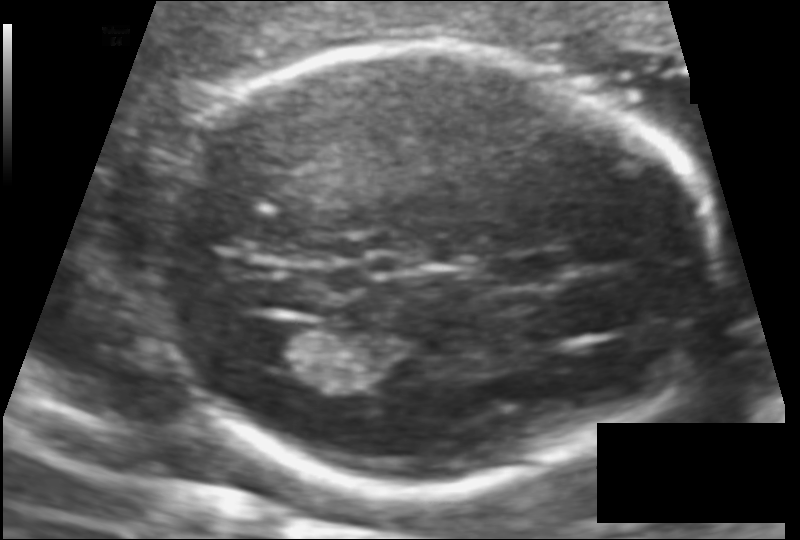
Fetal head ultrasound. Image width: 84.7 mm. Give [x1,y1,x2,y2] bounding boxes for each visible structure among: fetal head, CSP, LV.

Head: [151,48,717,489]
CSP: [487,247,574,293]
Lateral ventricle: [239,318,324,372]